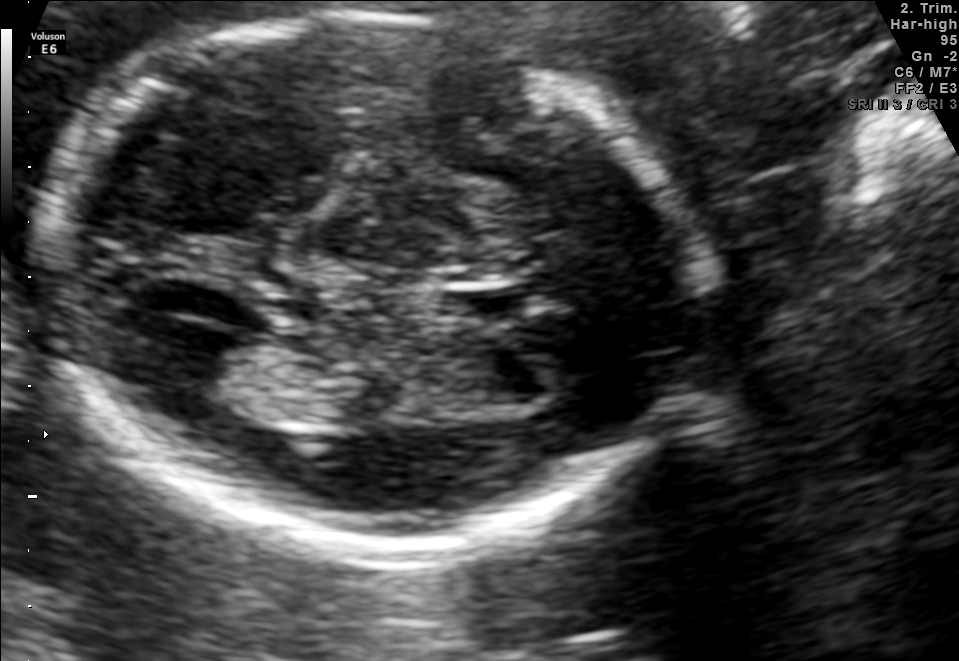
Fetal brain, trans-thalamic plane. Locate the fetal head.

Head: [38,17,703,550]